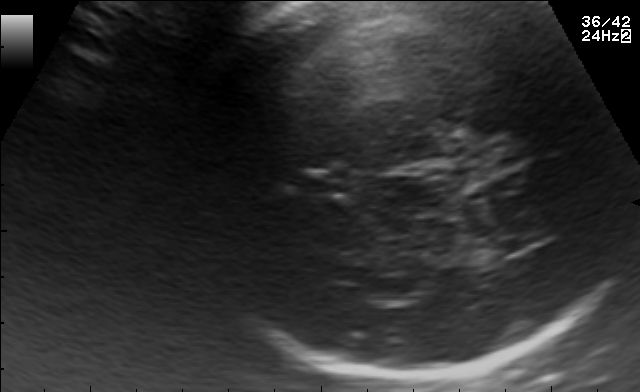
In this fetal brain, trans-thalamic plane, give the bounding box of the cavum septum pellucidum.

[296,172,349,194]